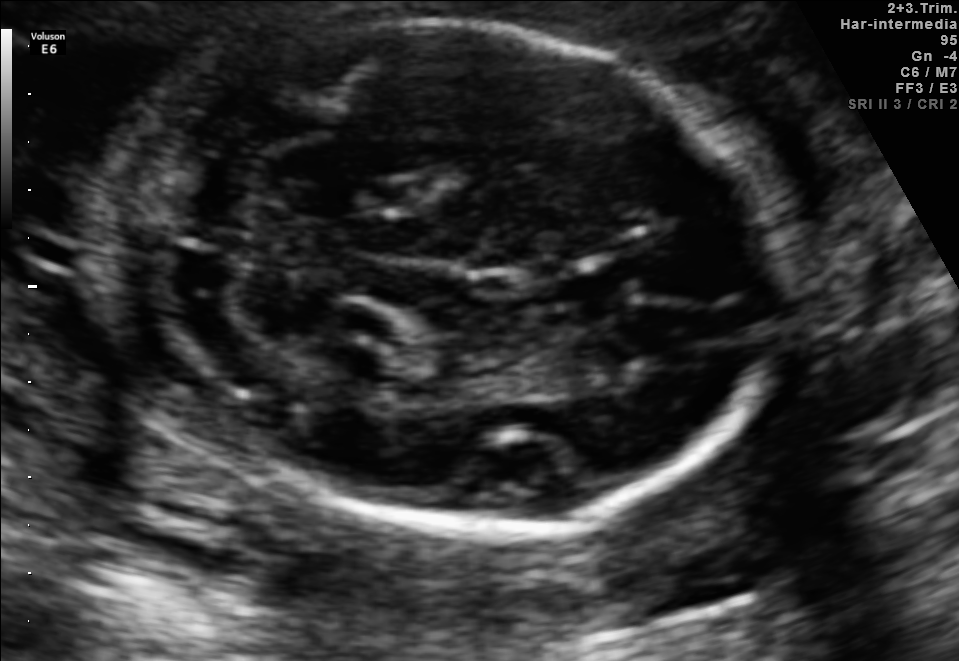
Fetal brain, trans-cerebellum plane. Locate the fetal head and, if visible, the cavum septum pellucidum (CSP) and lateral ventricle (LV). Give bounding boxes as [x1,y1,x2,y2].

Head: [89,19,788,534]